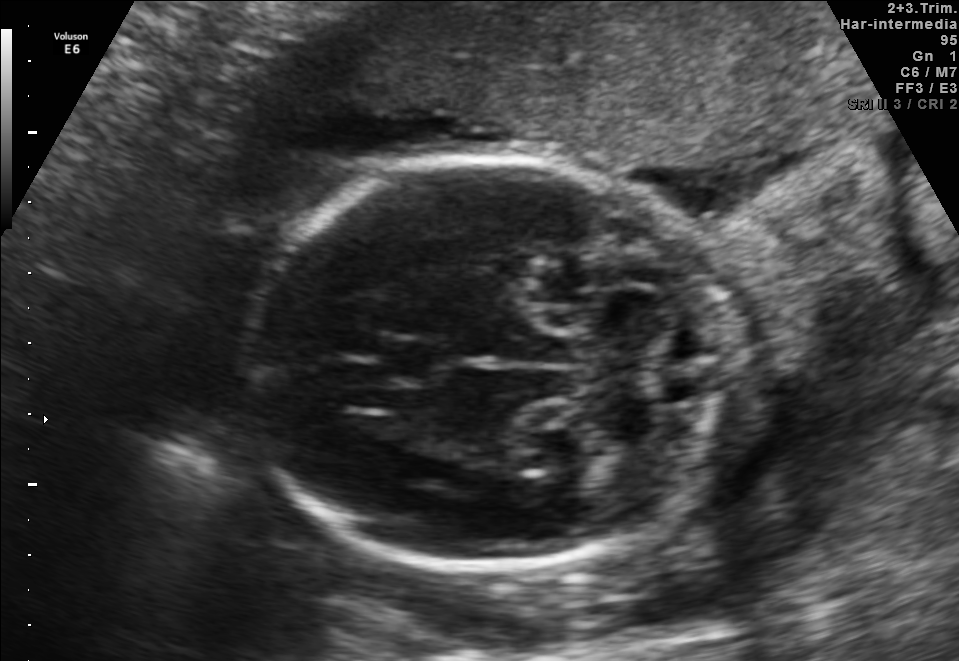
Fetal brain, trans-cerebellum plane. Give [x1,y1,x2,y2] bounding boxes for each visible structure among: fetal head, CSP, LV.

Head: [246,157,721,568]
CSP: [380,336,442,383]